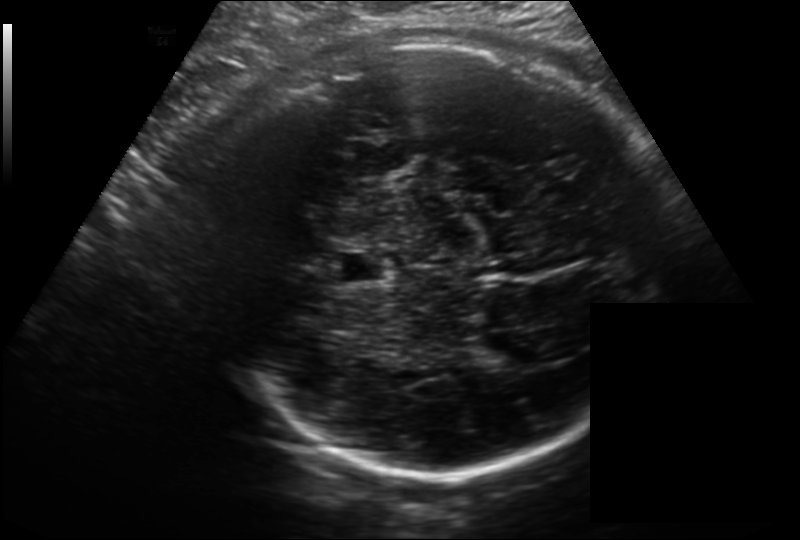
Fetal head ultrasound. Image width: 171.5 mm. Give [x1,y1,x2,y2] bounding boxes for each visible structure among: fetal head, CSP, LV.

Head: [210,38,668,473]
CSP: [333,251,392,282]
Lateral ventricle: [473,332,535,371]